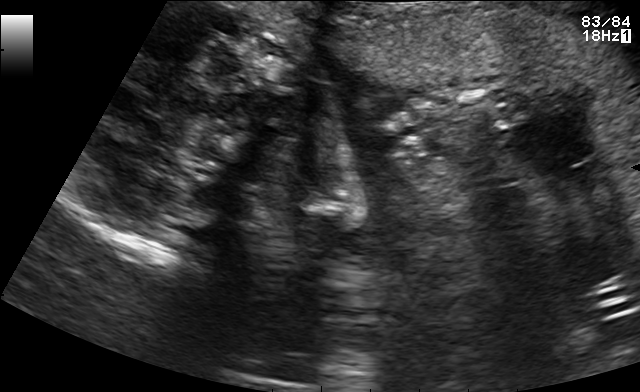
This is a 2D ultrasound frame. Does it show fetal abdomen, fetal brain, fetal femur, fetal thorax, maternal cervix, or other? If it's fetal brain and one of the three standard brain planes (trans-thalamic, trans-cerebellum, trans-ventricular), name which.

Other